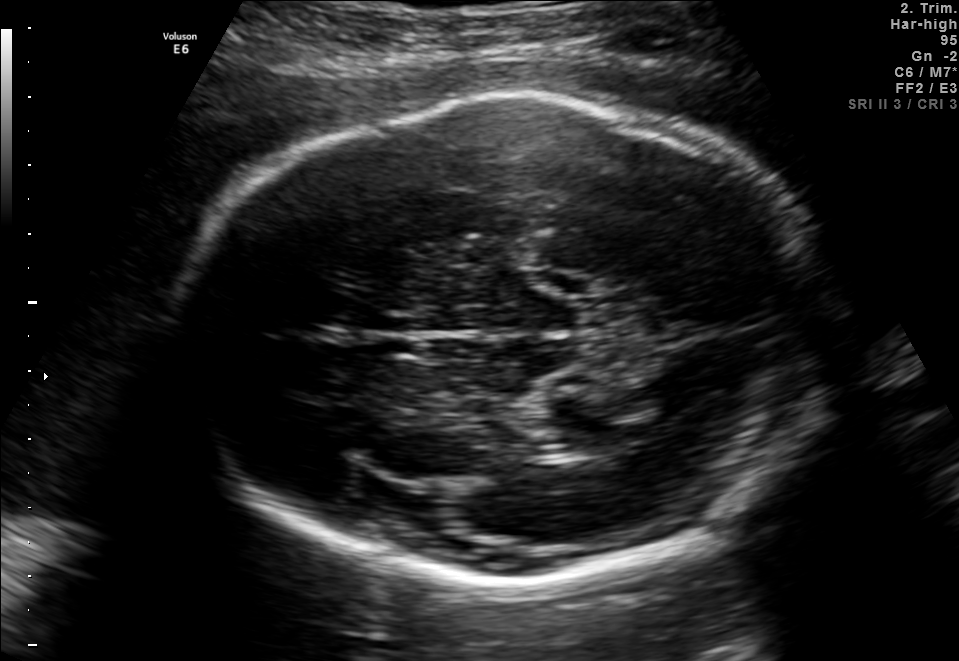
Fetal brain, trans-thalamic plane. Where is the fetal head?

Head bounding box: [173,99,832,590]